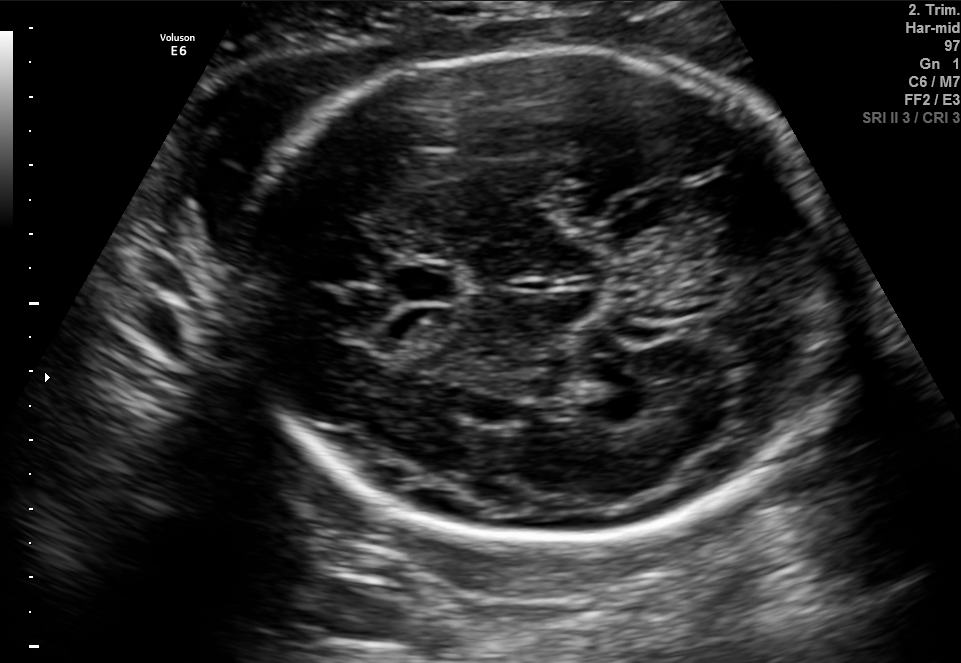
In this fetal brain, trans-thalamic plane, give bounding boxes for the head outline, cavum septum pellucidum (CSP), and lateral ventricle (LV), where visible.

Head: [233,47,842,550]
CSP: [395,266,458,300]